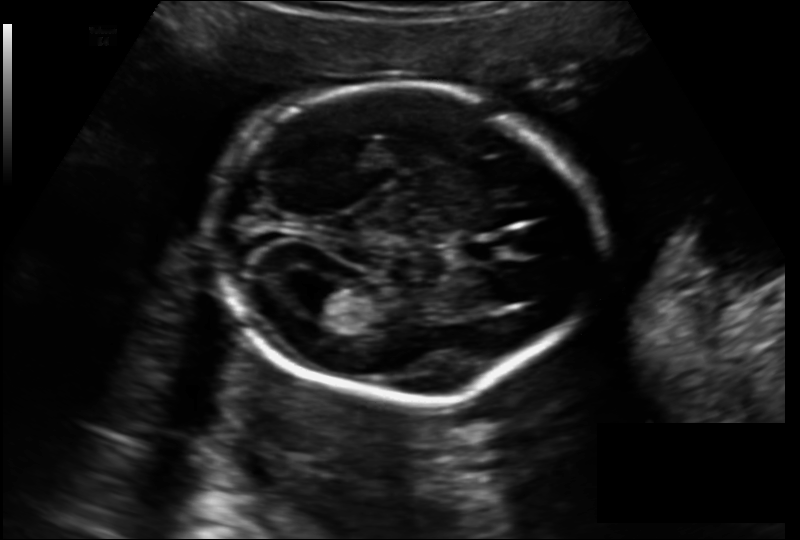
Measure the fetal head circumference shown in this ultrasound image. Image width: 125.9 mm.

Head circumference: 180.6 mm.